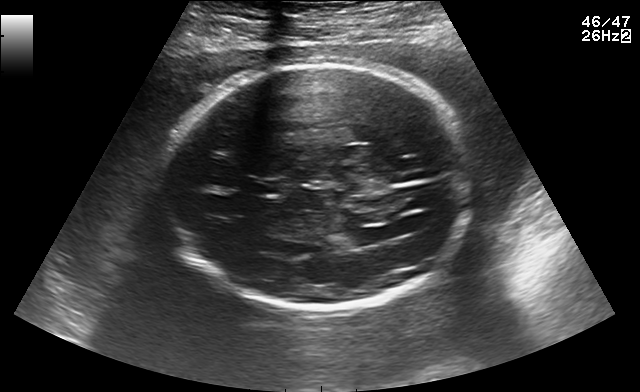
In this fetal brain, trans-ventricular plane, give the bounding box of the fetal head.

[160,59,476,317]